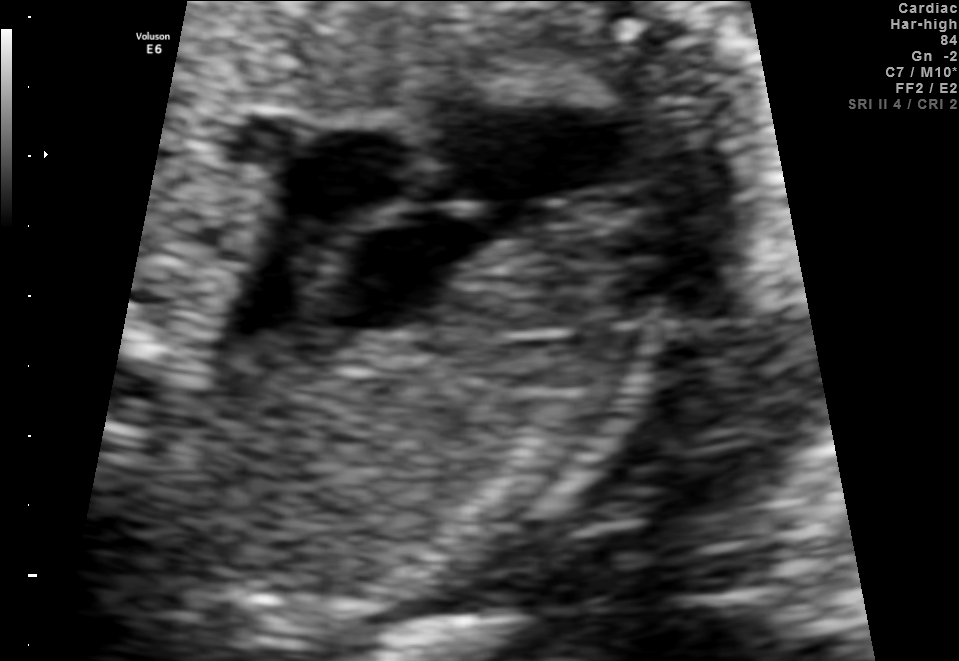
This is a 2D ultrasound frame. Does it show fetal abdomen, fetal brain, fetal femur, fetal thorax, maternal cervix, or other? If it's fetal brain and one of the three standard brain planes (trans-thalamic, trans-cerebellum, trans-ventricular), name which.

Other